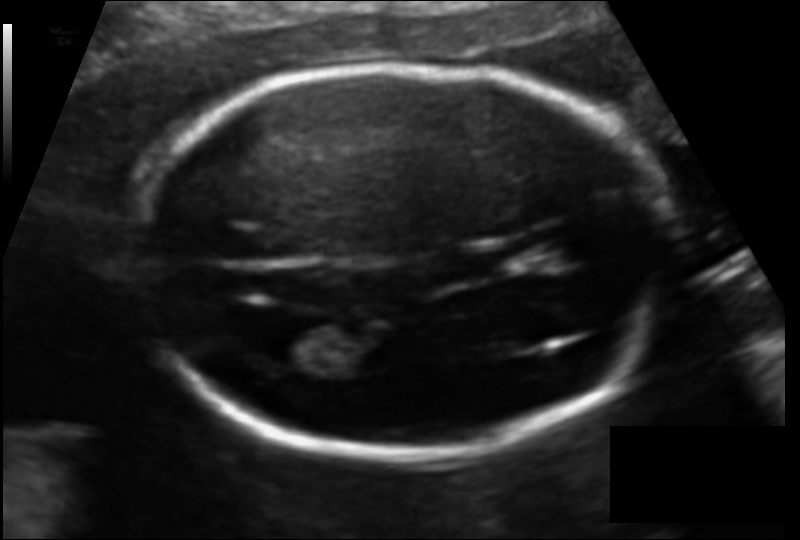
Estimate the fetal head circumference from this 2D ultrasound. Image width: 87.6 mm.

Head circumference: 165.6 mm.